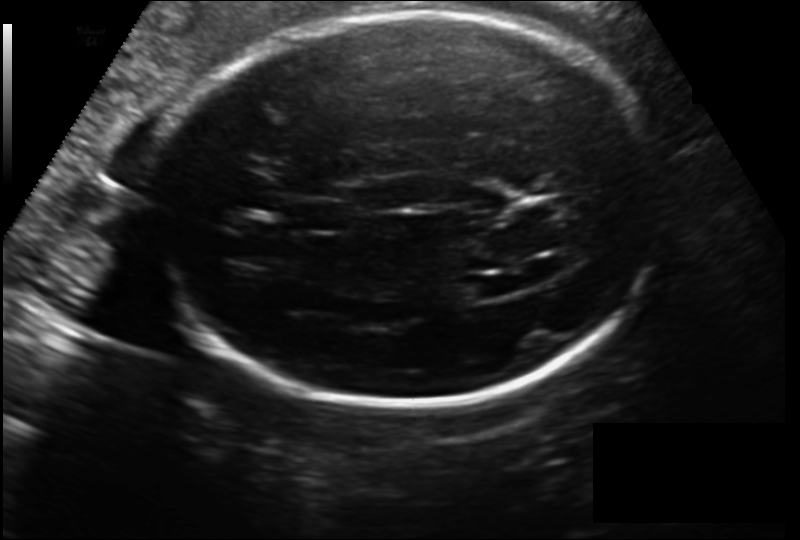
Estimate the fetal head circumference from this 2D ultrasound.

Head circumference: 270.8 mm (image width 149.1 mm).